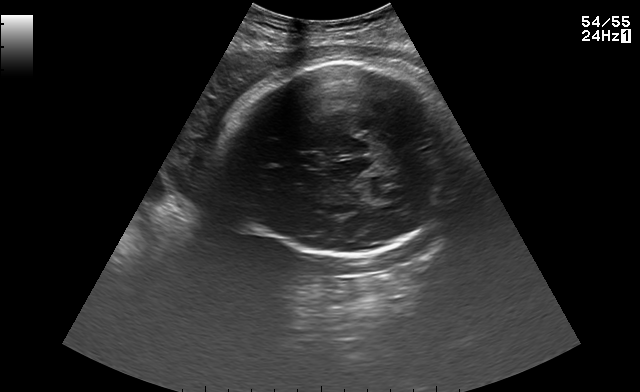
Fetal brain, trans-thalamic plane. Locate the cavum septum pellucidum.

CSP: [293,154,317,167]